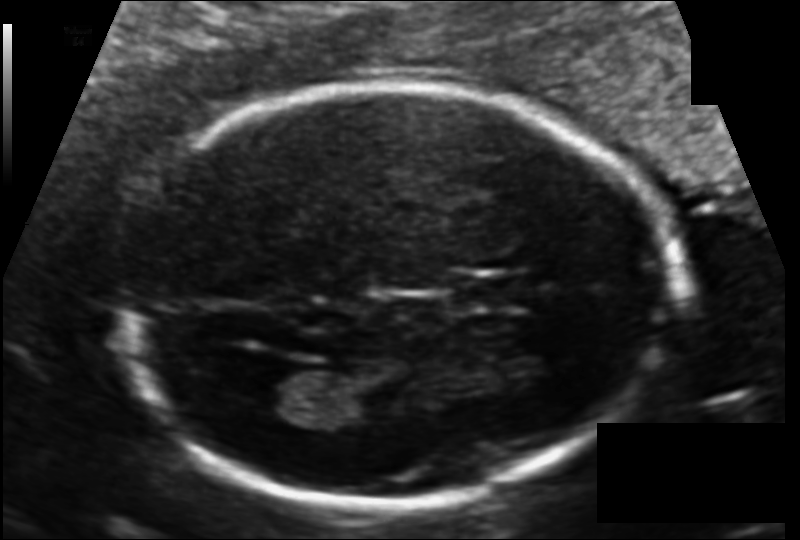
Fetal head ultrasound. Image width: 90.0 mm. Locate the fetal head and, if visible, the cavum septum pellucidum (CSP) and lateral ventricle (LV). Give bounding boxes as [x1,y1,x2,y2].

Head: [116,87,679,507]
CSP: [451,276,526,309]
Lateral ventricle: [237,355,337,430]